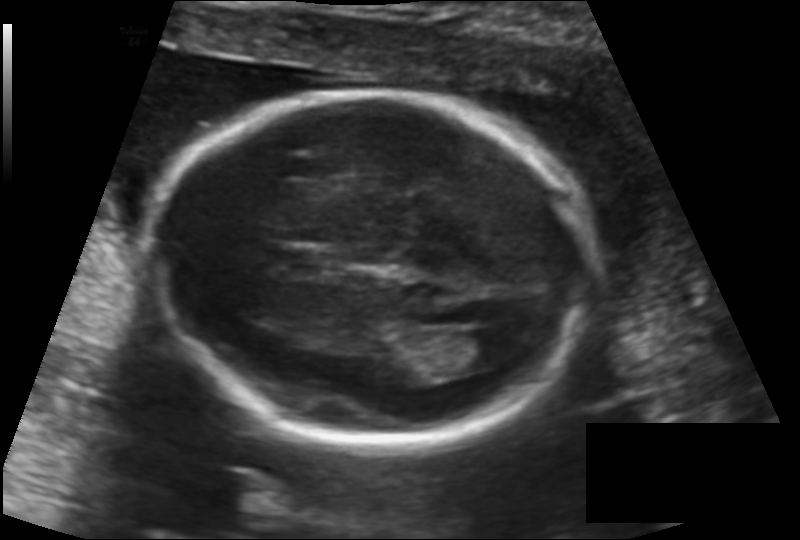
Fetal head ultrasound. Image width: 109.6 mm. Where is the fetal head?

Head bounding box: [151,92,594,443]